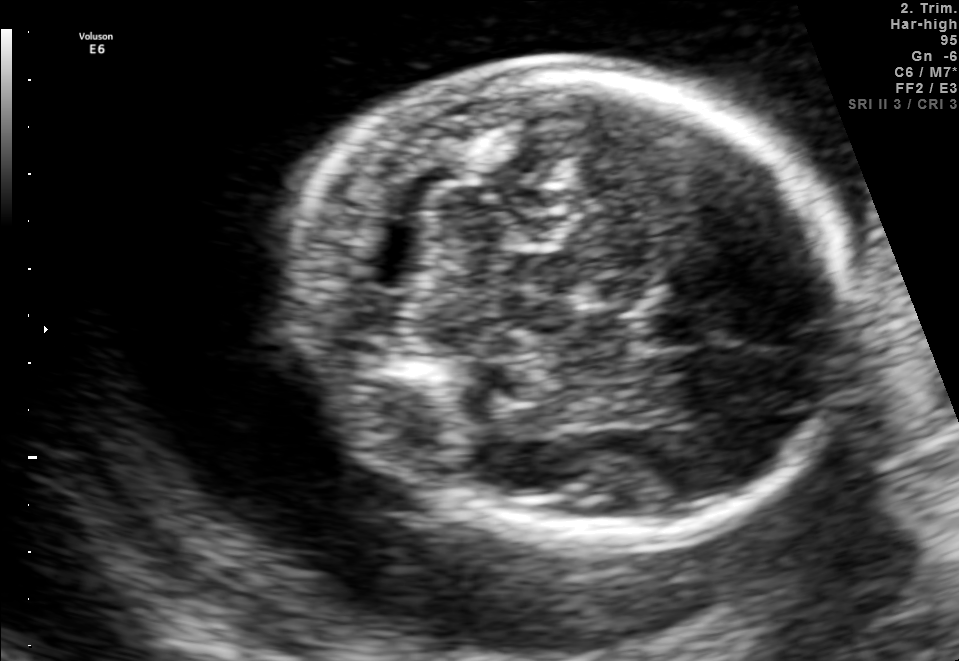
Fetal brain, trans-cerebellum plane. Where is the cavum septum pellucidum?

CSP bounding box: [635,308,714,352]